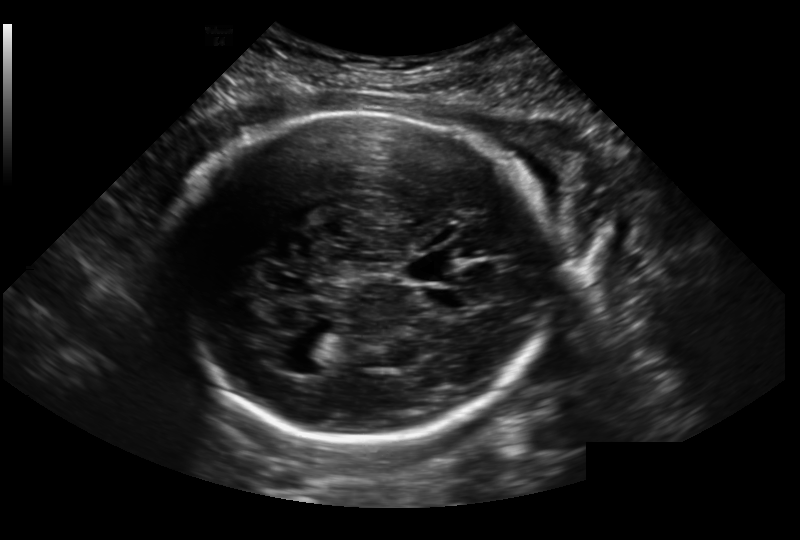
Fetal head ultrasound. Image width: 188.7 mm. Locate the cavum septum pellucidum.

CSP: [407,255,452,284]